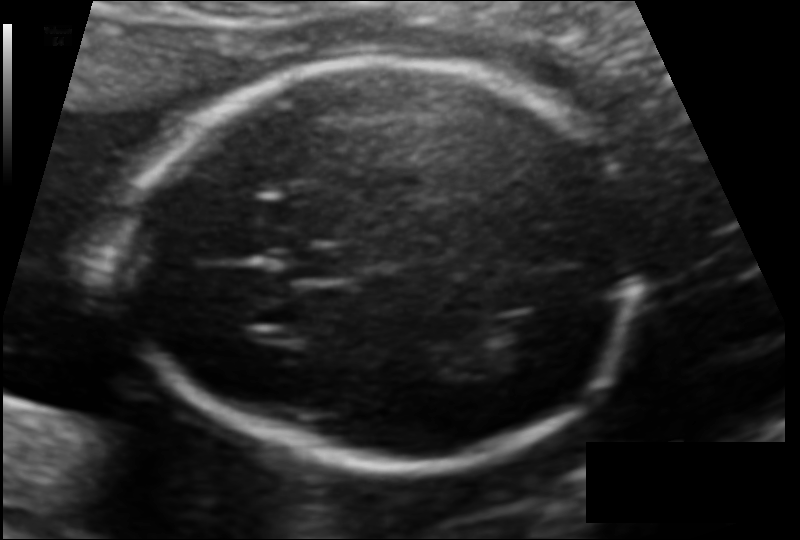
Measure the fetal head circumference shown in this ultrasound image. Image width: 92.5 mm.

Head circumference: 171.8 mm.